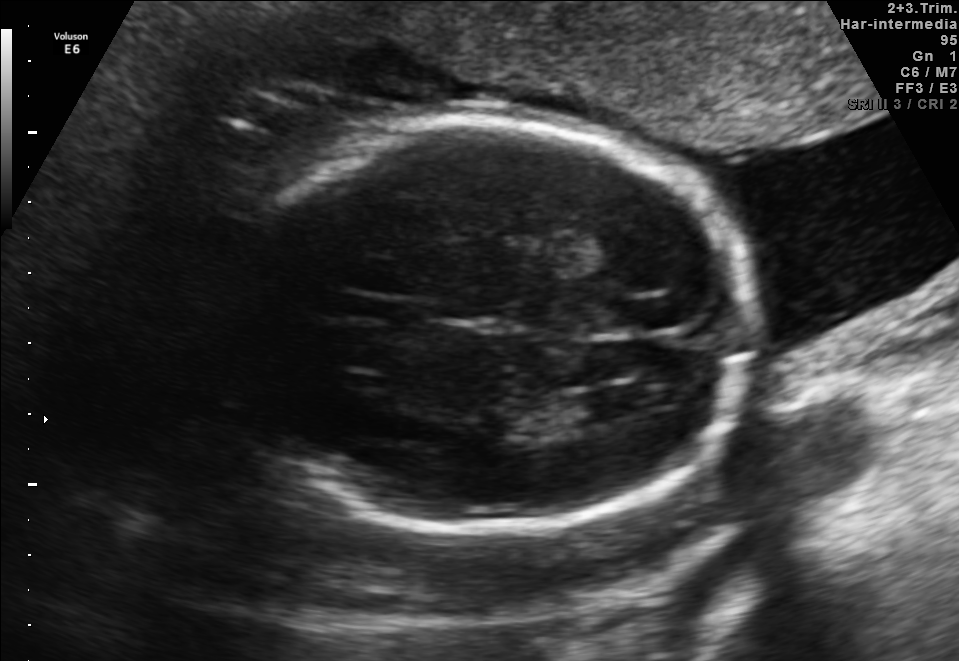
Fetal brain, trans-ventricular plane. Locate the fetal head.

Head: [235,111,762,536]